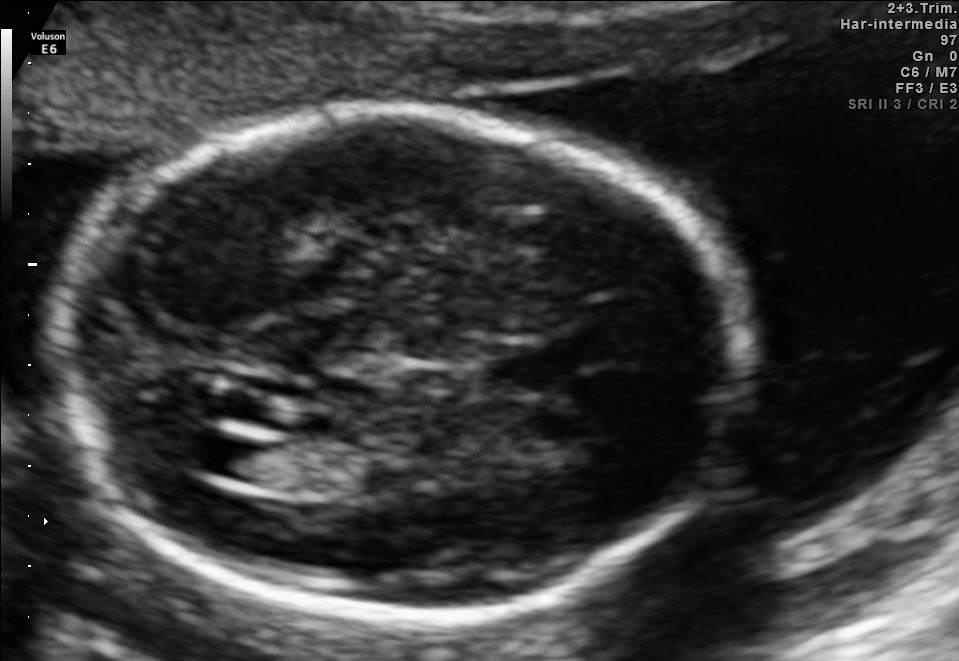
Fetal brain, trans-ventricular plane. Locate the fetal head.

Head: [44,101,771,632]